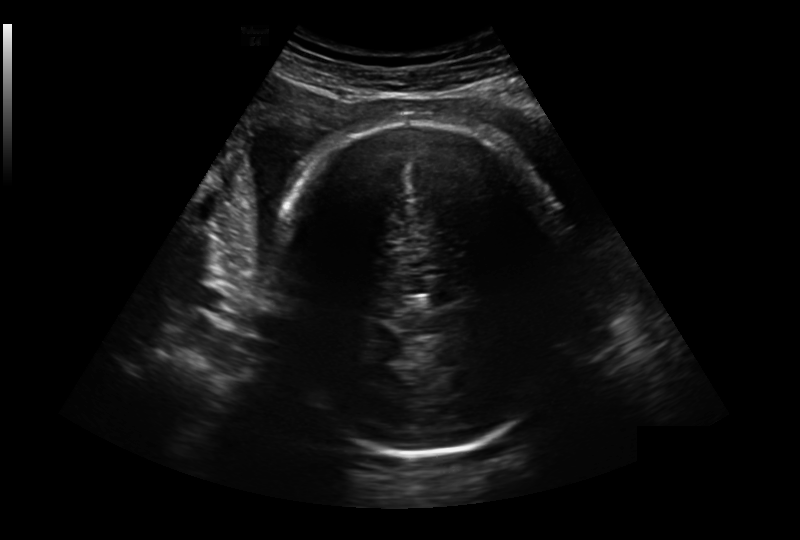
In this fetal head ultrasound, give the bounding box of the fetal head. Image width: 225.0 mm.

[274,122,564,454]